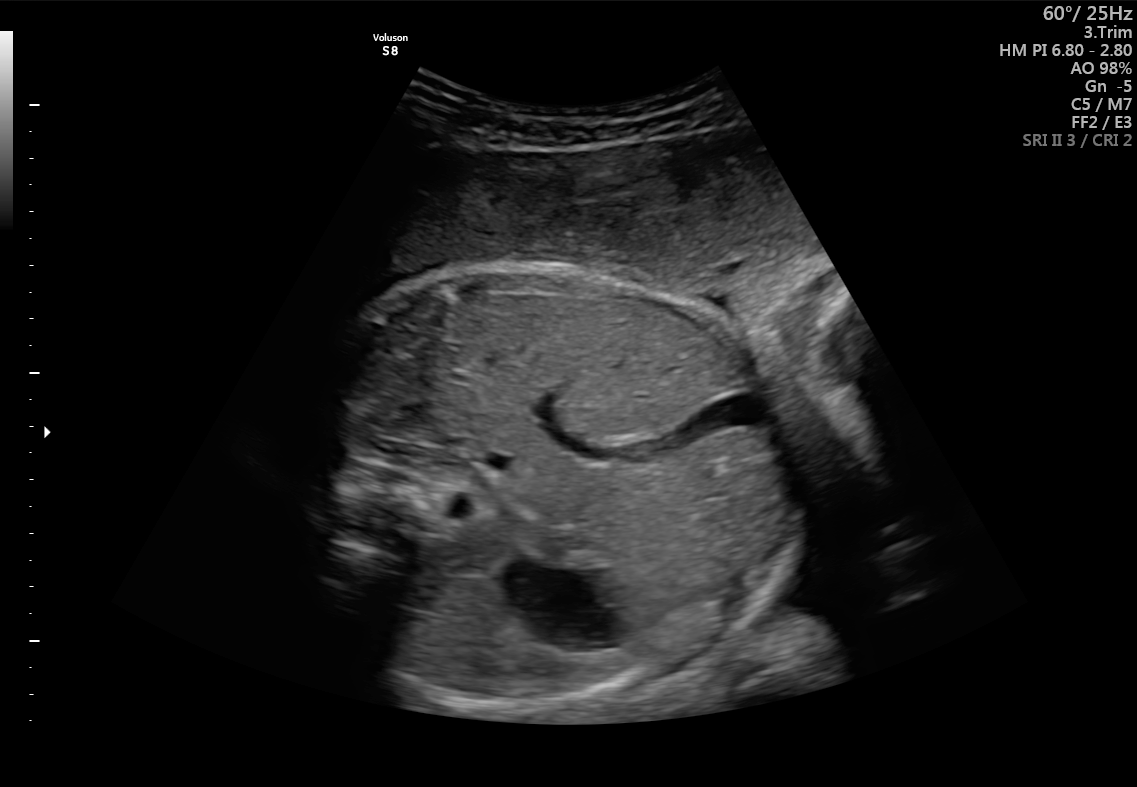
Identify the standard plane in this ultrasound image: fetal abdomen, fetal brain, fetal femur, fetal thorax, maternal cervix, or other. If it's fetal brain and one of the three standard brain planes (trans-thalamic, trans-cerebellum, trans-ventricular), name which.

Fetal abdomen